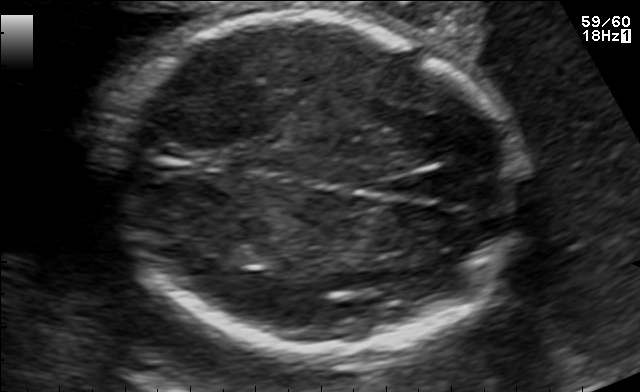
Fetal brain, trans-thalamic plane. Give [x1,y1,x2,y2] bounding boxes for each visible structure among: fetal head, CSP, LV.

Head: [105,14,523,352]